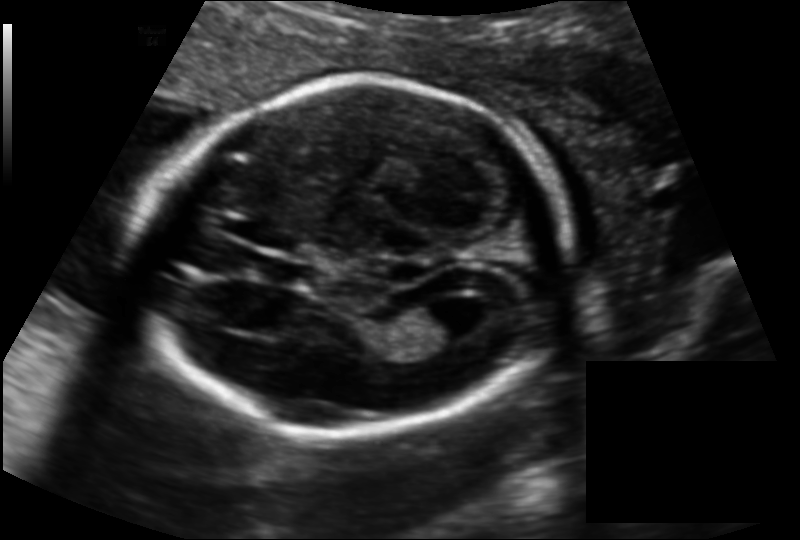
Fetal head ultrasound. Image width: 107.9 mm. Locate the lateral ventricle.

Lateral ventricle: [406,280,490,355]